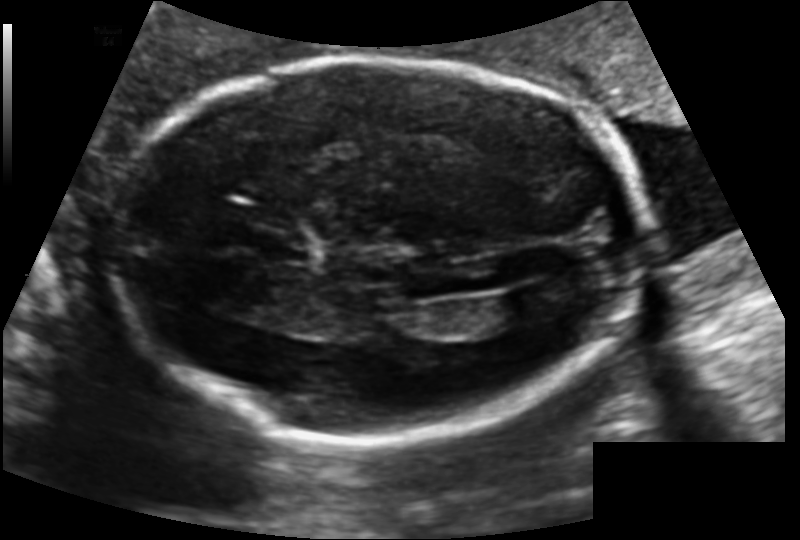
Fetal head ultrasound. Image width: 105.0 mm. Where is the lateral ventricle?

Lateral ventricle bounding box: [494,279,565,328]